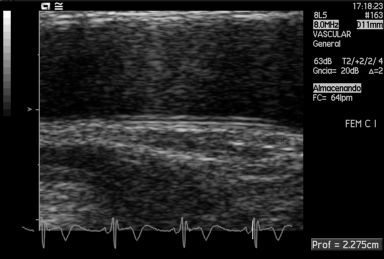
Classify this ultrasound image as one of these — fetal abdomen, fetal brain, fetal femur, fetal thorax, maternal cervix, or other. If it's fetal brain and one of the three standard brain planes (trans-thalamic, trans-cerebellum, trans-ventricular), name which.

Other